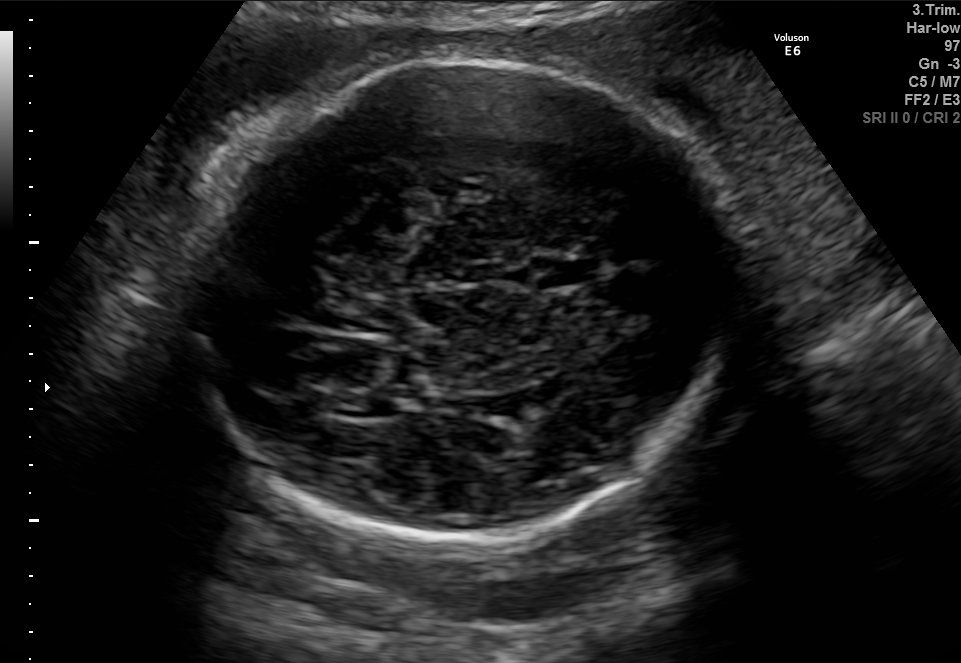
Fetal brain, trans-thalamic plane. Where is the lateral ventricle?

Lateral ventricle bounding box: [334,396,393,419]